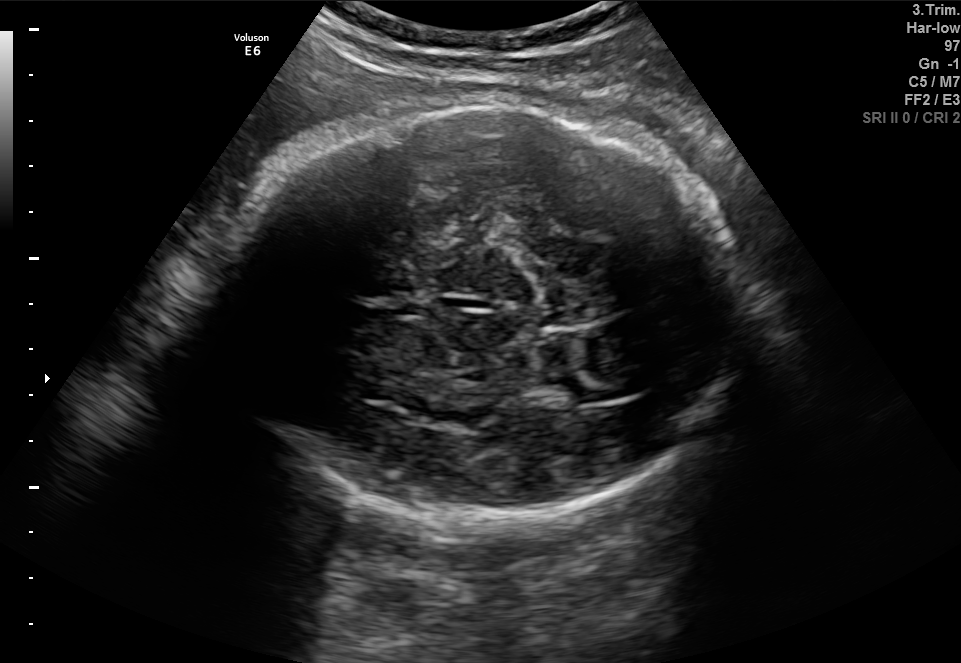
Identify the standard plane in this ultrasound image: fetal abdomen, fetal brain, fetal femur, fetal thorax, maternal cervix, or other. If it's fetal brain and one of the three standard brain planes (trans-thalamic, trans-cerebellum, trans-ventricular), name which.

Fetal brain (trans-thalamic plane)